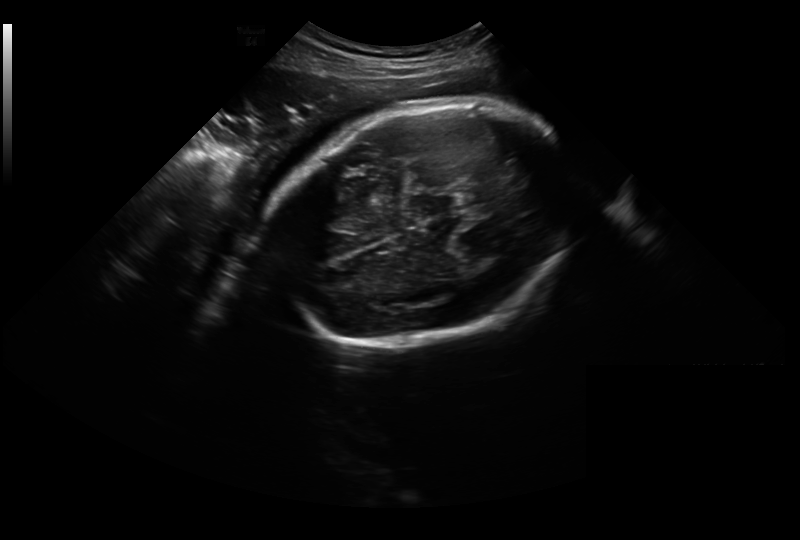
What is the fetal head circumference? Image width is 261.1 mm.

288.2 mm